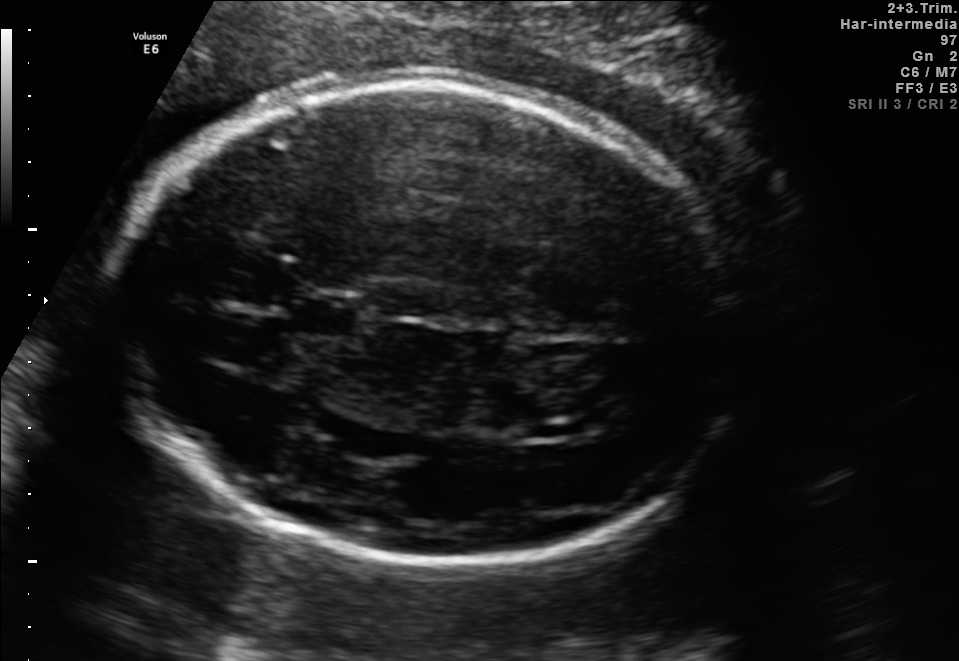
Fetal brain, trans-ventricular plane. Locate the fetal head and, if visible, the cavum septum pellucidum (CSP) and lateral ventricle (LV). Give bounding boxes as [x1,y1,x2,y2].

Head: [100,68,763,577]
CSP: [280,293,371,339]